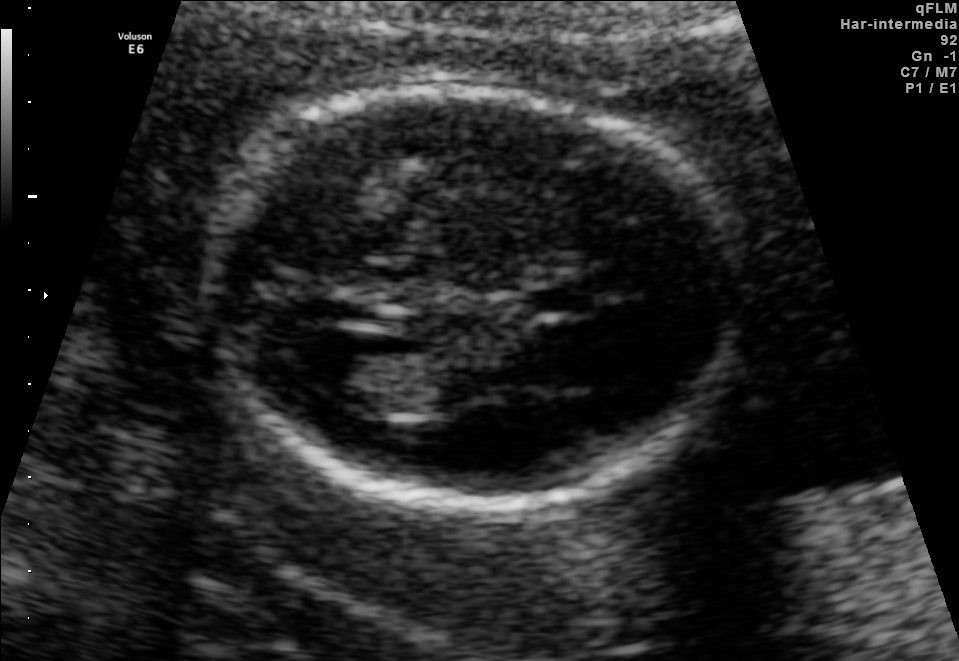
In this fetal brain, trans-ventricular plane, give the bounding box of the lateral ventricle.

[285,333,400,408]